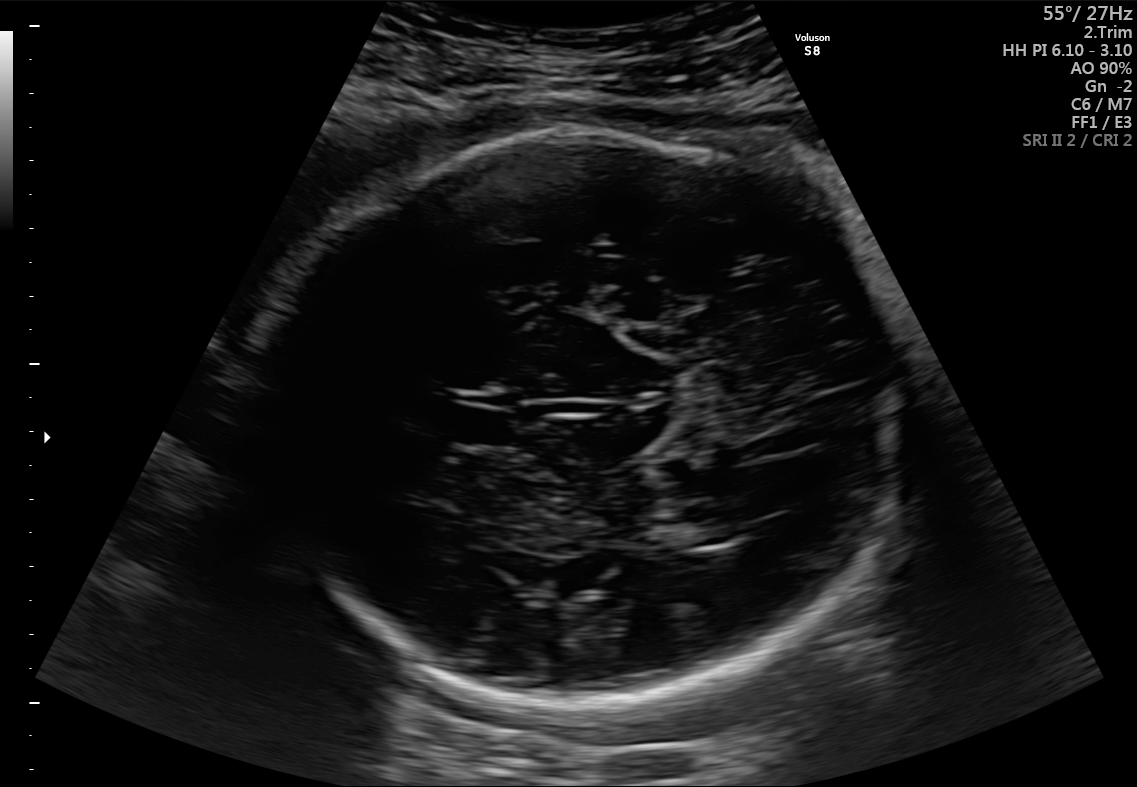
Fetal brain, trans-thalamic plane. Locate the fetal head and, if visible, the cavum septum pellucidum (CSP) and lateral ventricle (LV). Give bounding boxes as [x1,y1,x2,y2].

Head: [255,135,911,712]
CSP: [446,403,515,446]
Lateral ventricle: [652,510,740,552]